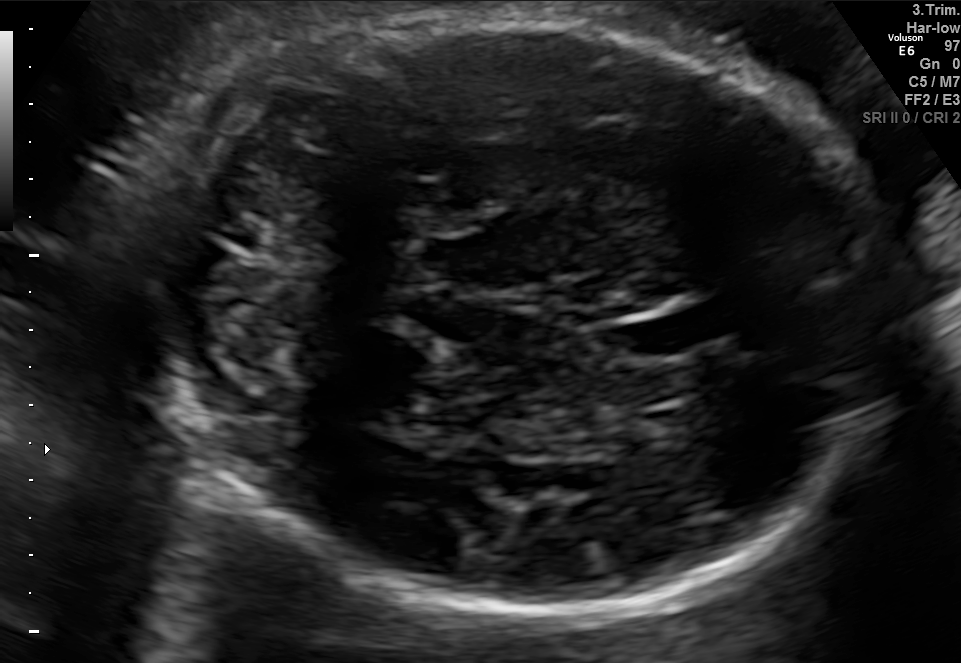
In this fetal brain, trans-cerebellum plane, give the bounding box of the fetal head.

[153,7,884,620]